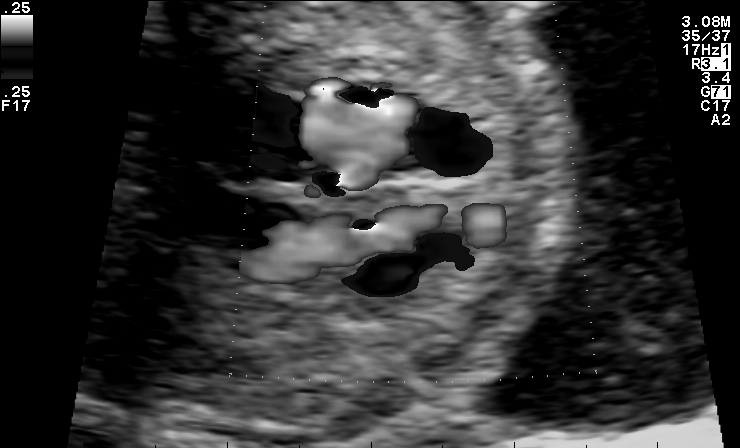
Classify this ultrasound image as one of these — fetal abdomen, fetal brain, fetal femur, fetal thorax, maternal cervix, or other. If it's fetal brain and one of the three standard brain planes (trans-thalamic, trans-cerebellum, trans-ventricular), name which.

Other